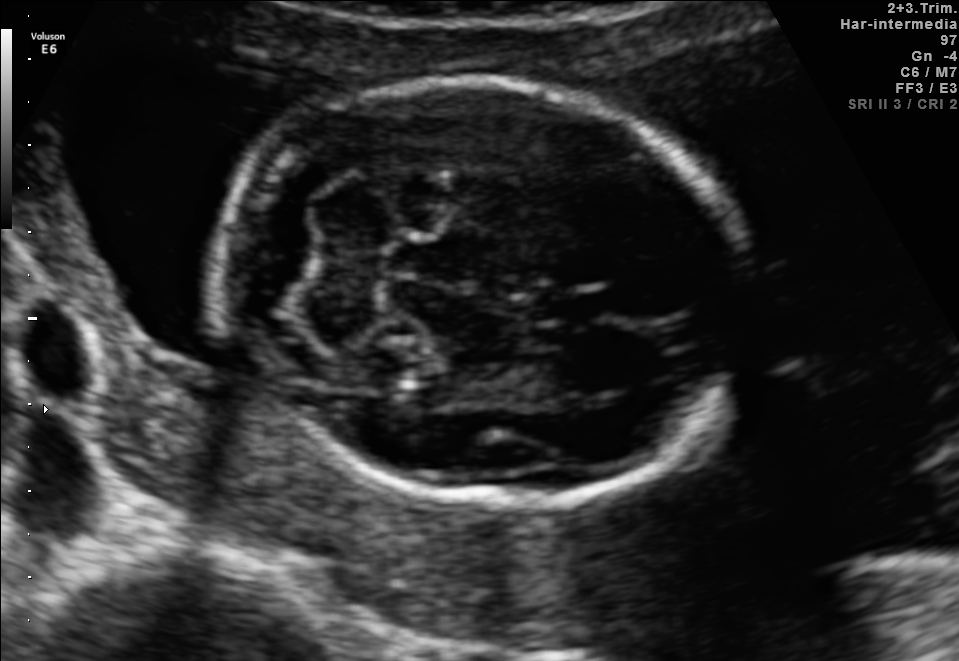
In this fetal brain, trans-cerebellum plane, give the bounding box of the cavum septum pellucidum.

[536,287,603,328]